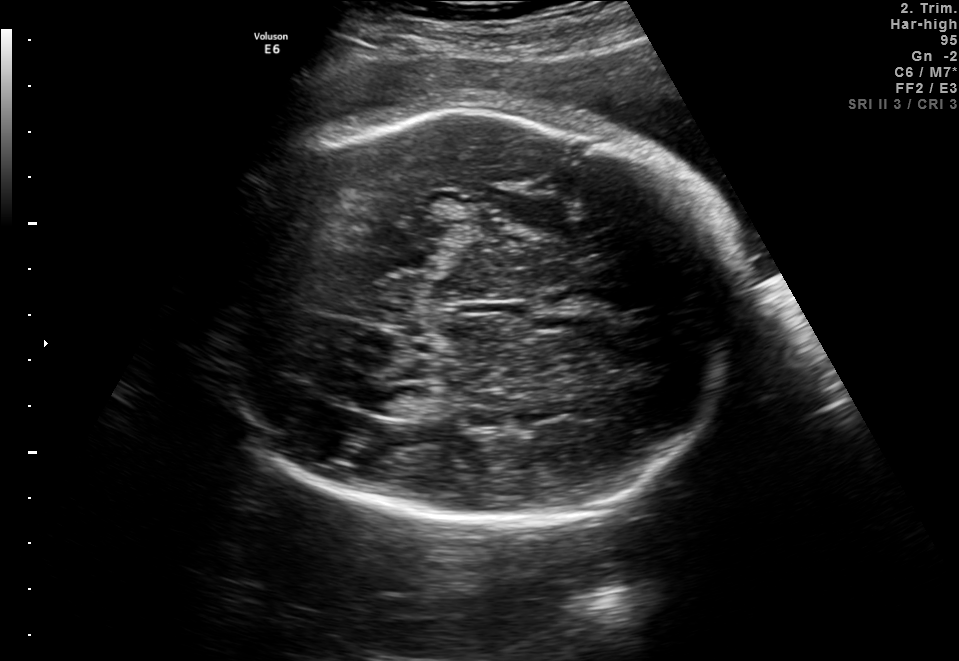
Fetal brain, trans-thalamic plane. Locate the fetal head and, if visible, the cavum septum pellucidum (CSP) and lateral ventricle (LV). Give bounding boxes as [x1,y1,x2,y2].

Head: [201,111,744,532]
Lateral ventricle: [348,379,414,420]